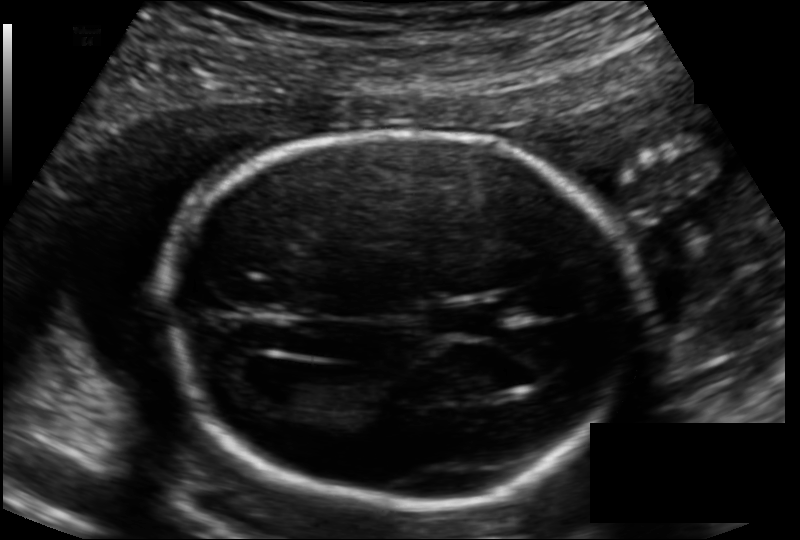
Fetal head ultrasound. Image width: 100.8 mm. Locate the fetal head.

Head: [168,133,634,505]